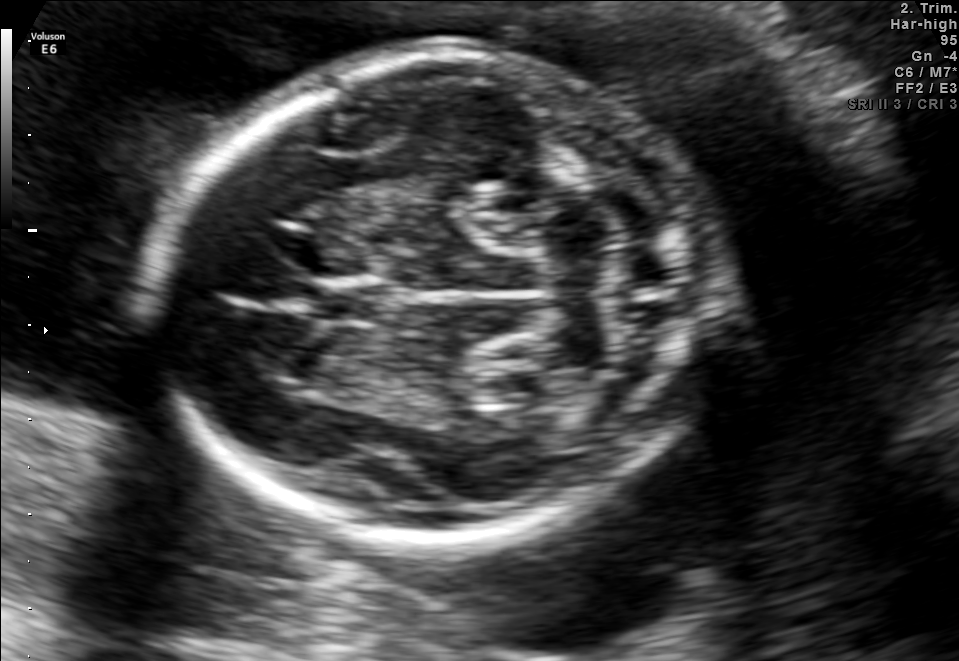
Which standard ultrasound plane is shown: fetal abdomen, fetal brain, fetal femur, fetal thorax, maternal cervix, or other? If it's fetal brain and one of the three standard brain planes (trans-thalamic, trans-cerebellum, trans-ventricular), name which.

Fetal brain (trans-cerebellum plane)